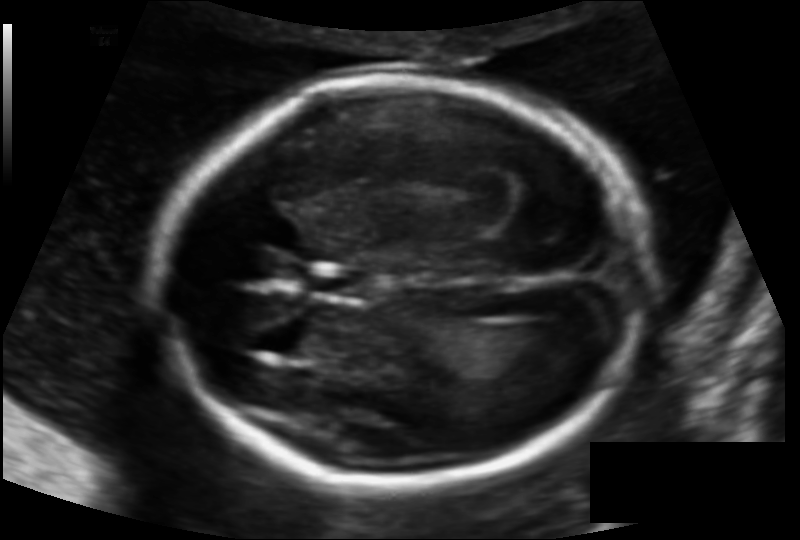
In this fetal head ultrasound, give the bounding box of the fetal head. Image width: 97.8 mm.

[155,83,645,484]